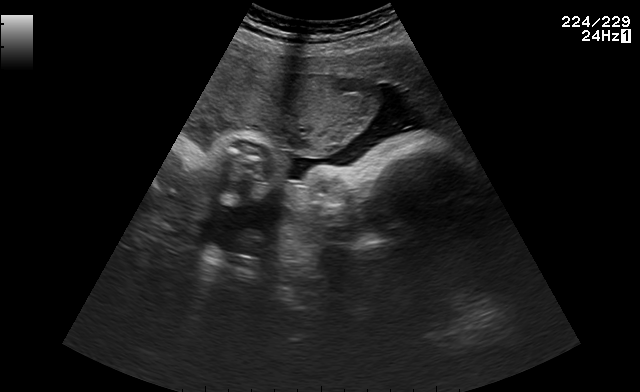
Classify this ultrasound image as one of these — fetal abdomen, fetal brain, fetal femur, fetal thorax, maternal cervix, or other. If it's fetal brain and one of the three standard brain planes (trans-thalamic, trans-cerebellum, trans-ventricular), name which.

Other